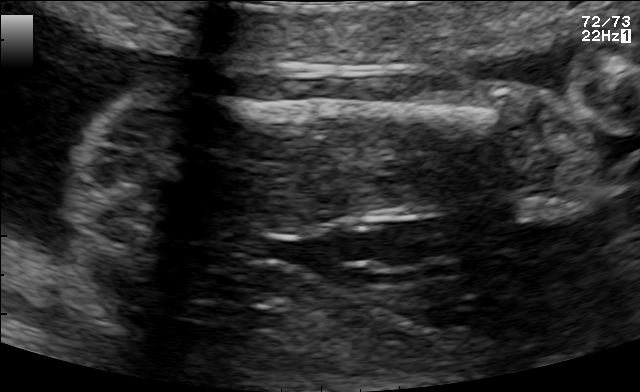
This is a 2D ultrasound frame. Does it show fetal abdomen, fetal brain, fetal femur, fetal thorax, maternal cervix, or other? If it's fetal brain and one of the three standard brain planes (trans-thalamic, trans-cerebellum, trans-ventricular), name which.

Fetal femur